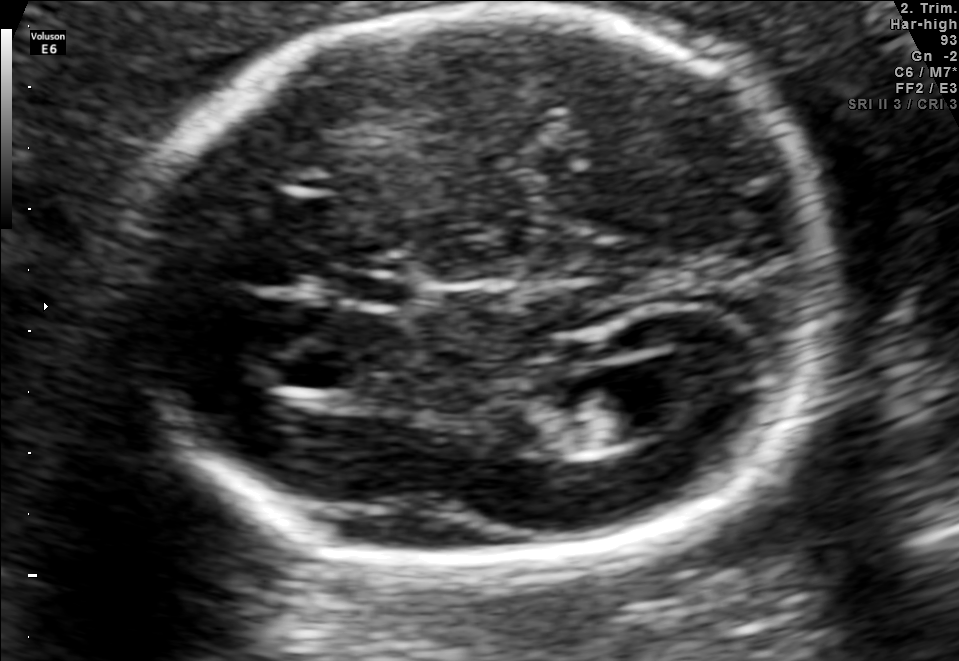
Fetal brain, trans-ventricular plane. Where is the fetal head?

Head bounding box: [112,4,851,579]